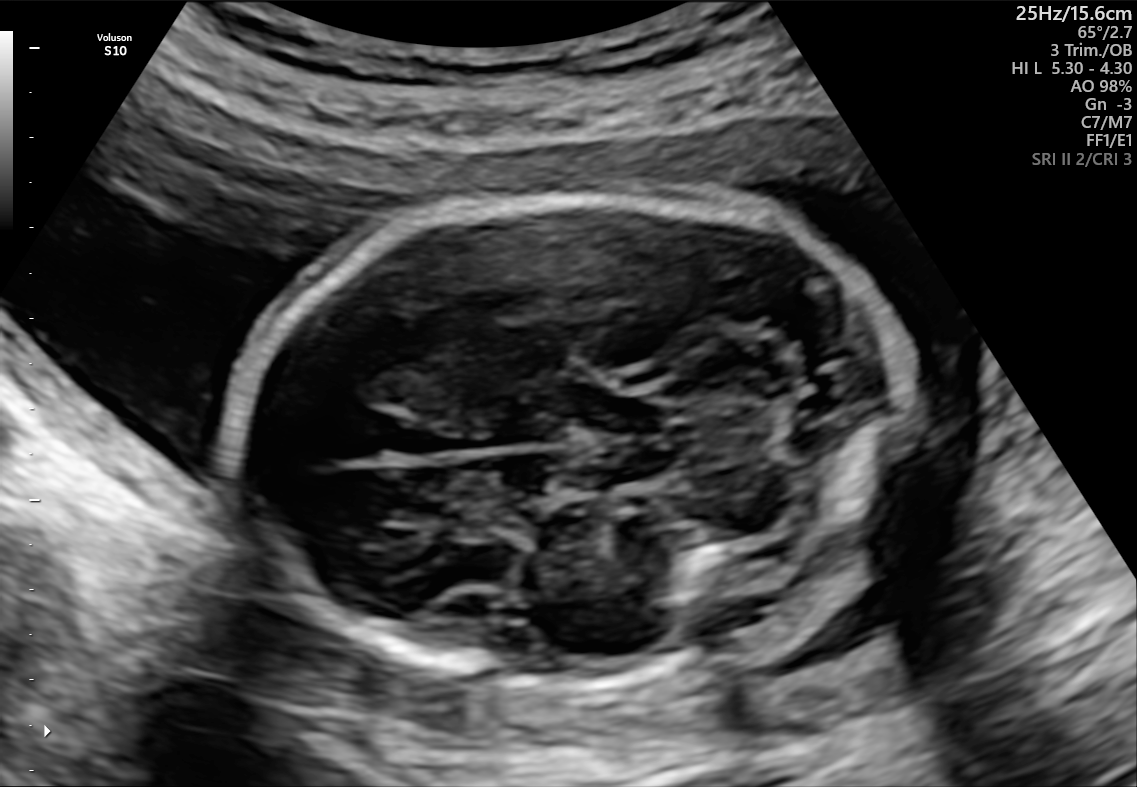
Fetal brain, trans-cerebellum plane. Locate the fetal head and, if visible, the cavum septum pellucidum (CSP) and lateral ventricle (LV). Give bounding boxes as [x1,y1,x2,y2].

Head: [232,192,907,686]